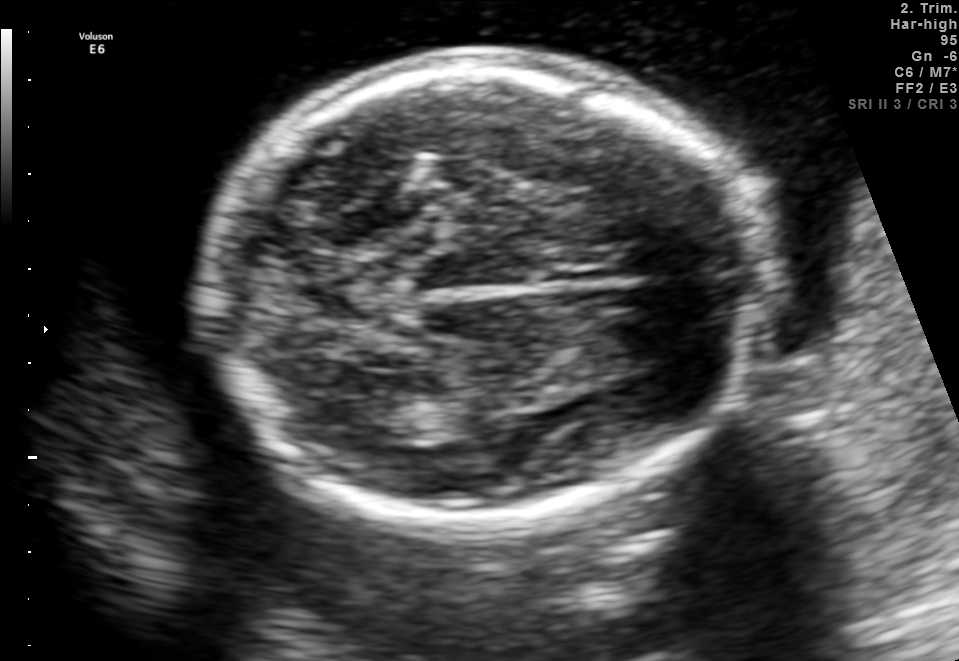
In this fetal brain, trans-thalamic plane, give the bounding box of the lateral ventricle.

[328,395,391,432]